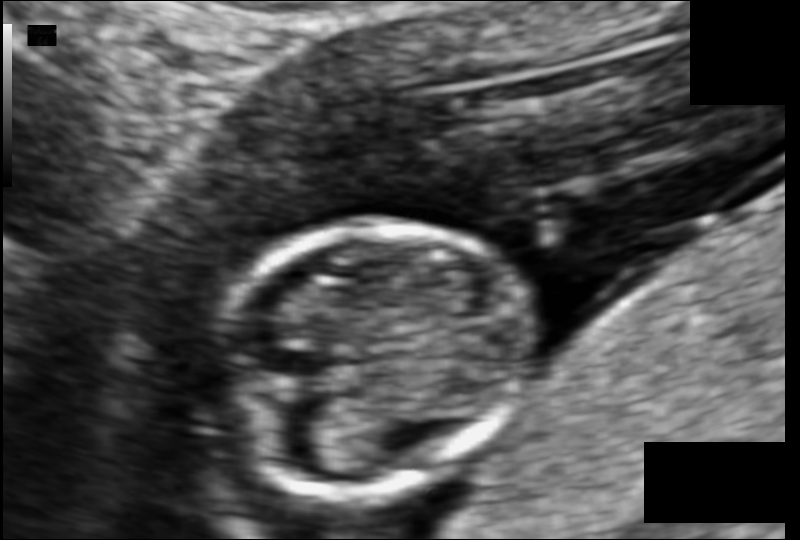
Estimate the fetal head circumference from this 2D ultrasound. Image width: 62.1 mm.

Head circumference: 73.7 mm.